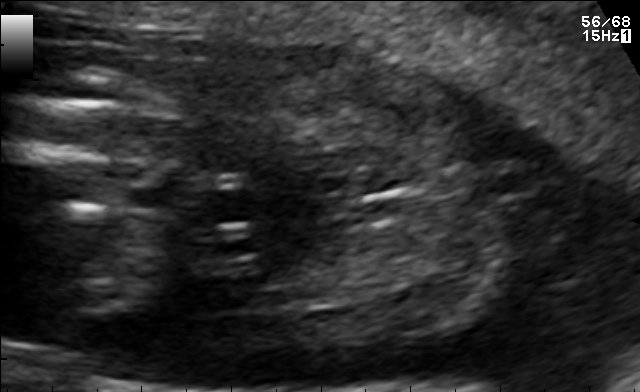
Identify the standard plane in this ultrasound image: fetal abdomen, fetal brain, fetal femur, fetal thorax, maternal cervix, or other. If it's fetal brain and one of the three standard brain planes (trans-thalamic, trans-cerebellum, trans-ventricular), name which.

Other